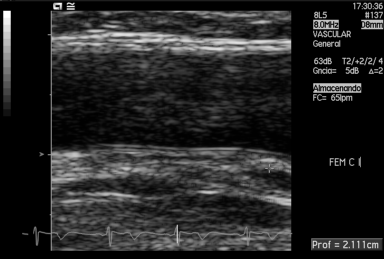
Identify the standard plane in this ultrasound image: fetal abdomen, fetal brain, fetal femur, fetal thorax, maternal cervix, or other. If it's fetal brain and one of the three standard brain planes (trans-thalamic, trans-cerebellum, trans-ventricular), name which.

Other